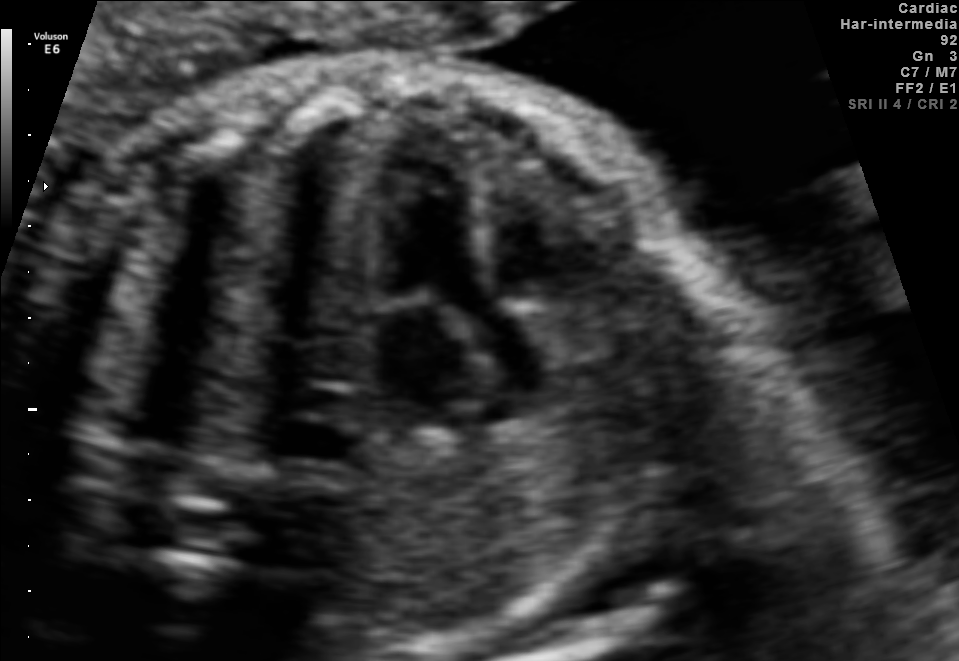
Which standard ultrasound plane is shown: fetal abdomen, fetal brain, fetal femur, fetal thorax, maternal cervix, or other? If it's fetal brain and one of the three standard brain planes (trans-thalamic, trans-cerebellum, trans-ventricular), name which.

Other